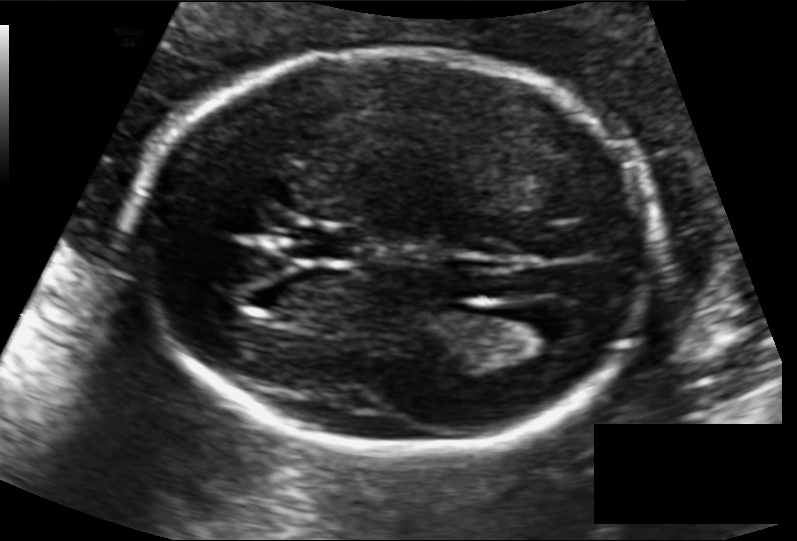
In this fetal head ultrasound, give the bounding box of the lateral ventricle. Image width: 94.0 mm.

[489,294,584,367]